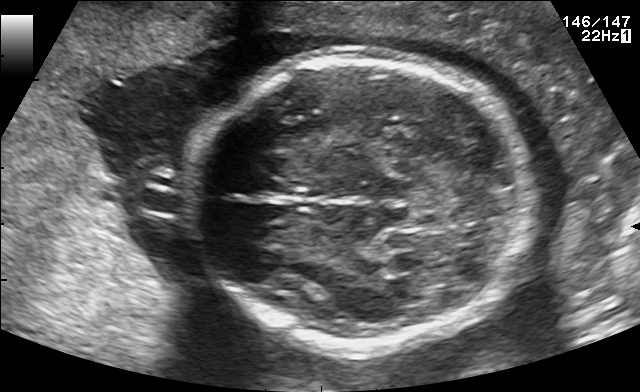
In this fetal brain, trans-thalamic plane, give bounding boxes for the head outline, cavum septum pellucidum (CSP), and lateral ventricle (LV), where visible.

Head: [184,59,533,348]